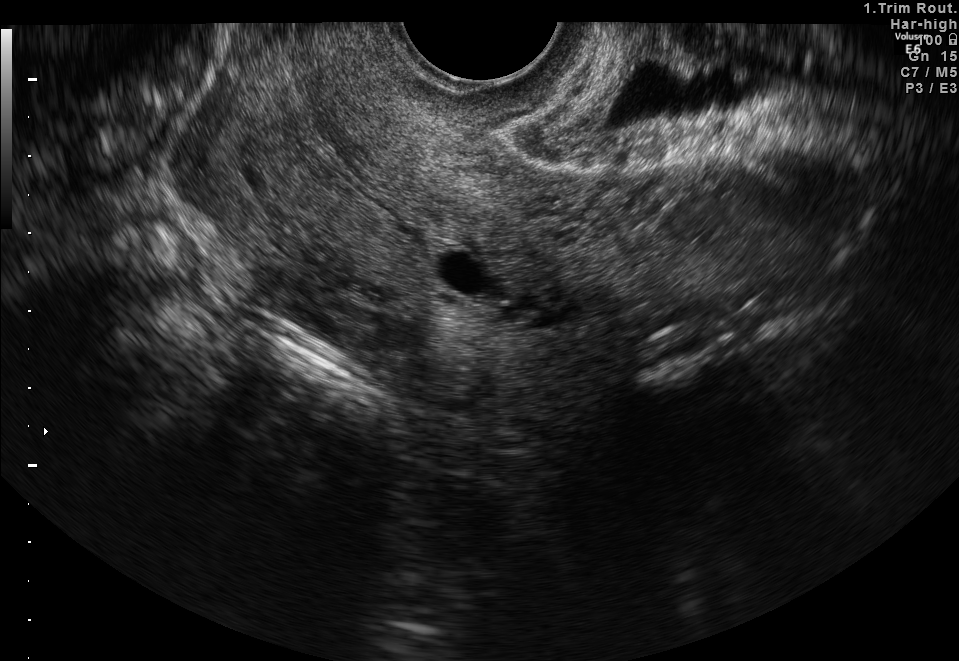
Classify this ultrasound image as one of these — fetal abdomen, fetal brain, fetal femur, fetal thorax, maternal cervix, or other. If it's fetal brain and one of the three standard brain planes (trans-thalamic, trans-cerebellum, trans-ventricular), name which.

Maternal cervix